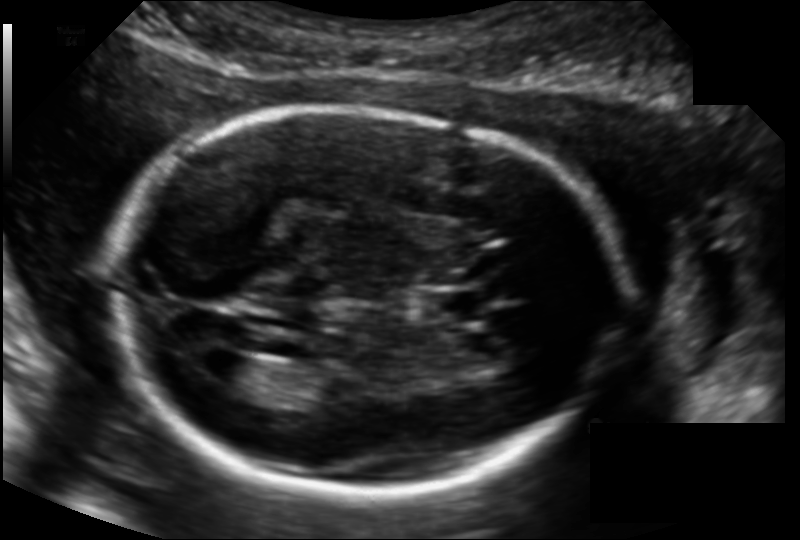
From this fetal ultrasound, estimate the head circumference (image width 107.7 mm).

Head circumference: 193.8 mm.